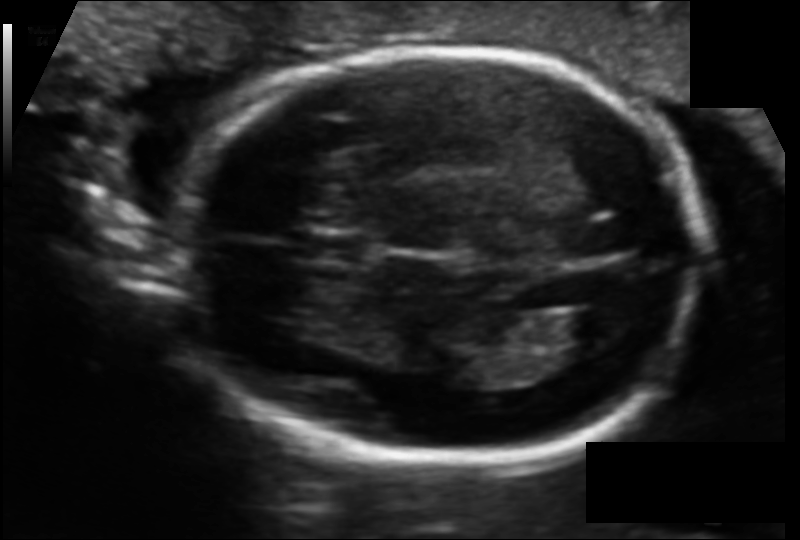
Fetal head ultrasound. Image width: 86.3 mm. Where is the lateral ventricle?

Lateral ventricle bounding box: [546,298,627,365]